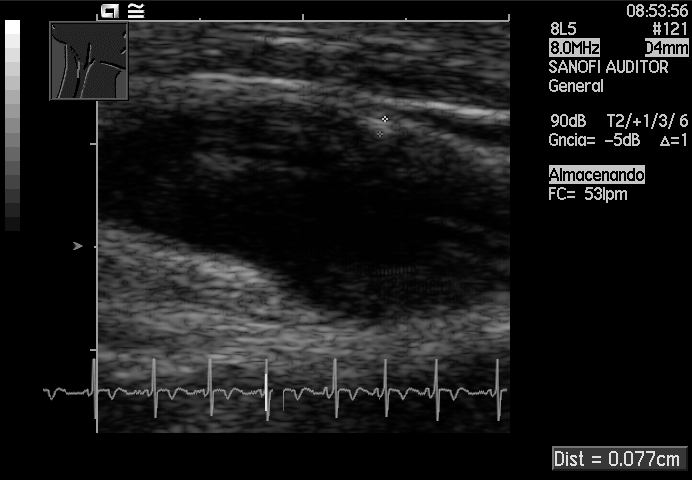
Which standard ultrasound plane is shown: fetal abdomen, fetal brain, fetal femur, fetal thorax, maternal cervix, or other? If it's fetal brain and one of the three standard brain planes (trans-thalamic, trans-cerebellum, trans-ventricular), name which.

Other